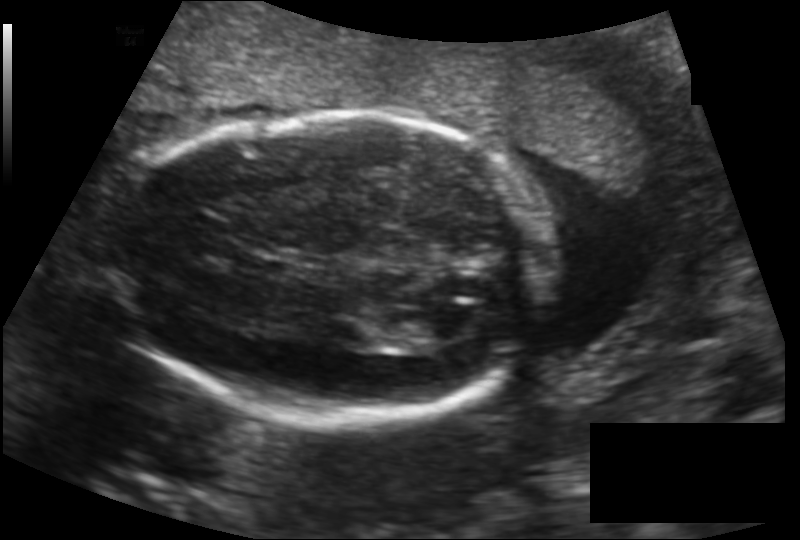
In this fetal head ultrasound, give the bounding box of the fetal head. Image width: 116.6 mm.

[125,111,548,427]